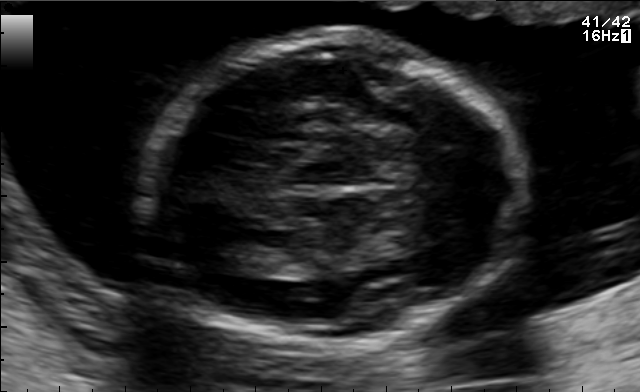
Fetal brain, trans-thalamic plane. Give [x1,y1,x2,y2] bounding boxes for each visible structure among: fetal head, CSP, LV.

Head: [136,35,529,351]